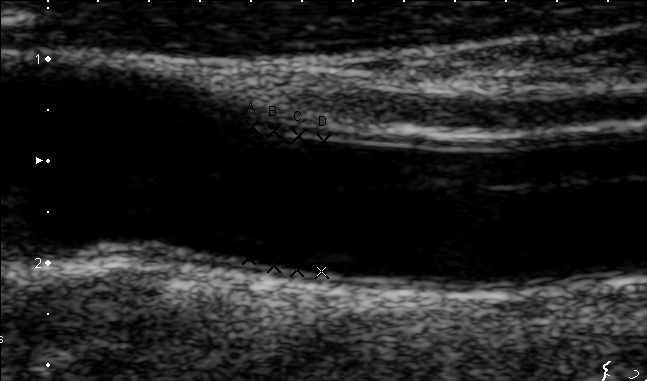
This is a 2D ultrasound frame. Does it show fetal abdomen, fetal brain, fetal femur, fetal thorax, maternal cervix, or other? If it's fetal brain and one of the three standard brain planes (trans-thalamic, trans-cerebellum, trans-ventricular), name which.

Other